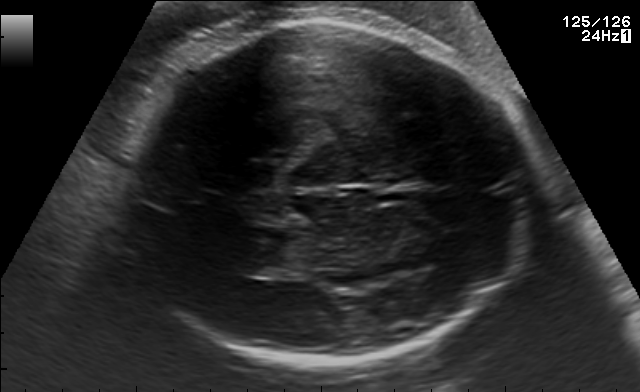
Fetal brain, trans-thalamic plane. Where is the fetal head?

Head bounding box: [116,21,532,358]